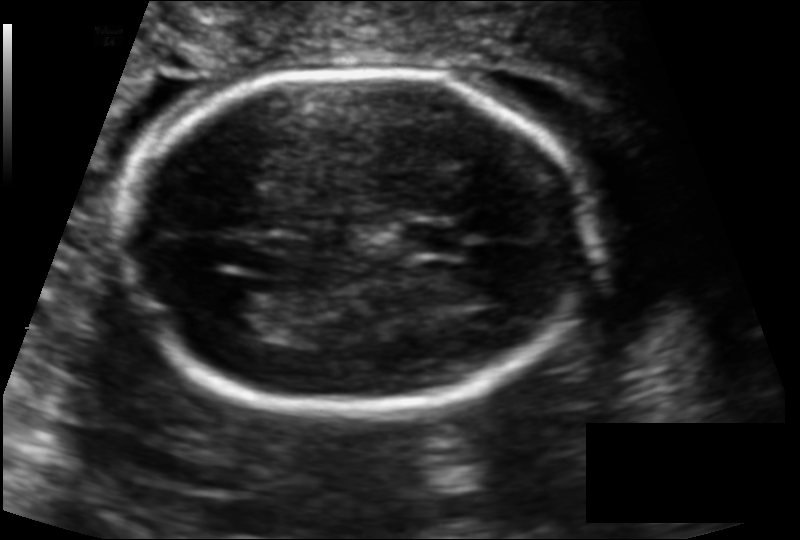
Measure the fetal head circumference shown in this ultrasound image. Image width: 97.4 mm.

Head circumference: 160.2 mm.